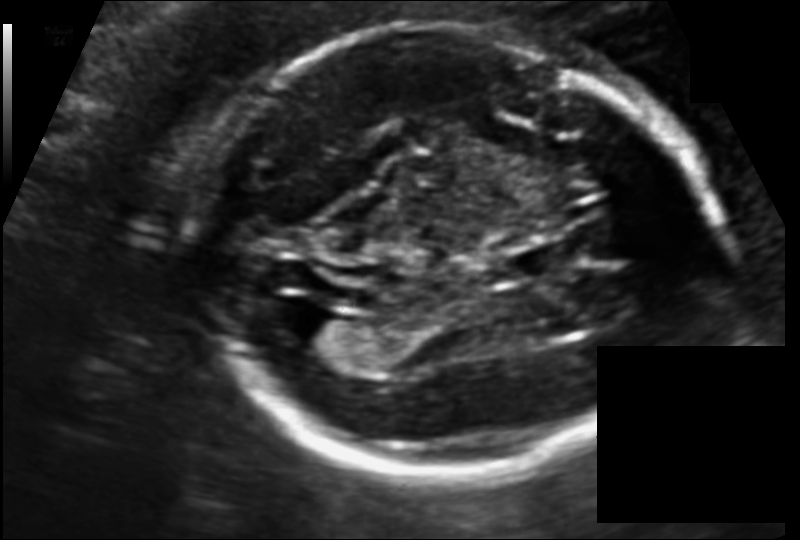
In this fetal head ultrasound, give the bounding box of the cavum septum pellucidum. Image width: 94.5 mm.

[507,238,576,285]